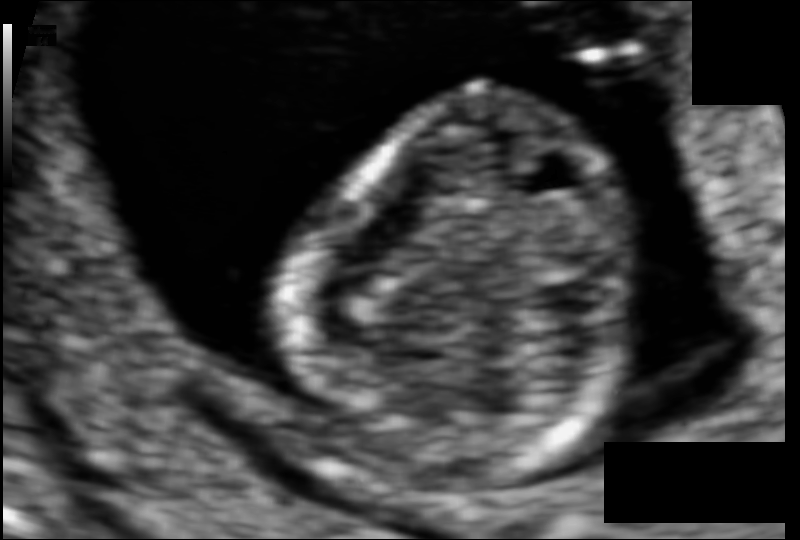
What is the fetal head circumference? Image width is 48.3 mm.

69.3 mm